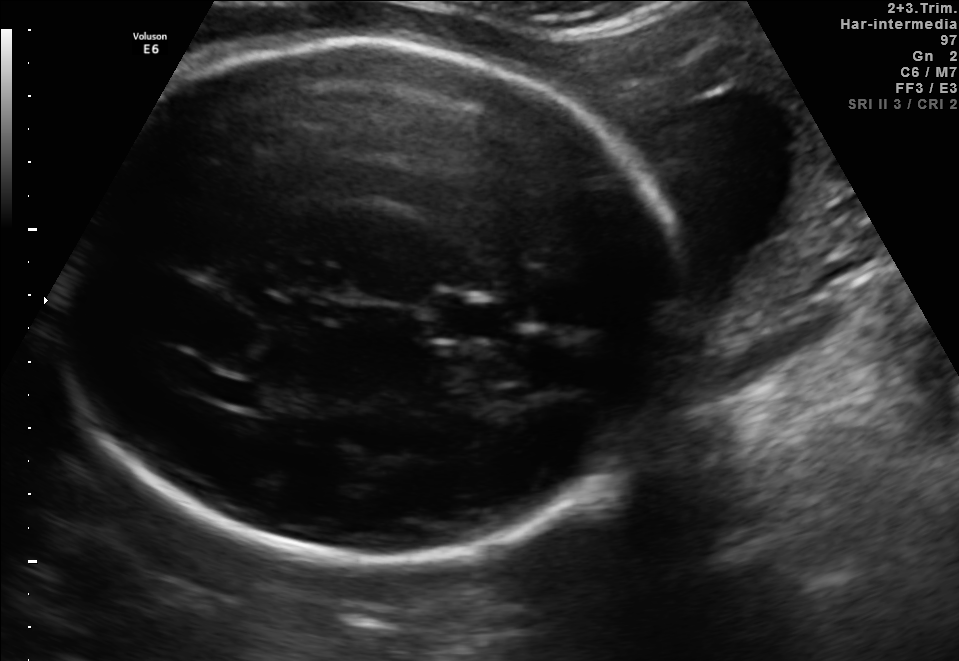
Fetal brain, trans-thalamic plane. Where is the fetal head?

Head bounding box: [48,42,695,557]